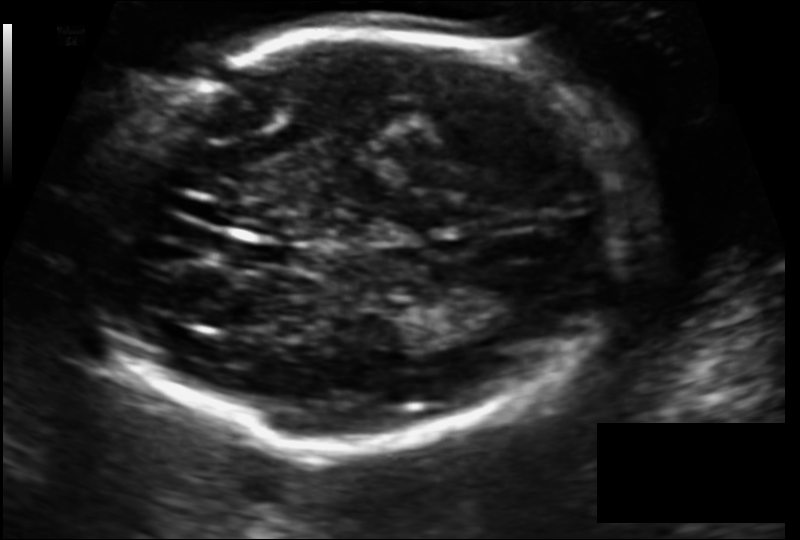
Fetal head ultrasound. Image width: 98.9 mm. Where is the fetal head?

Head bounding box: [89,33,627,444]